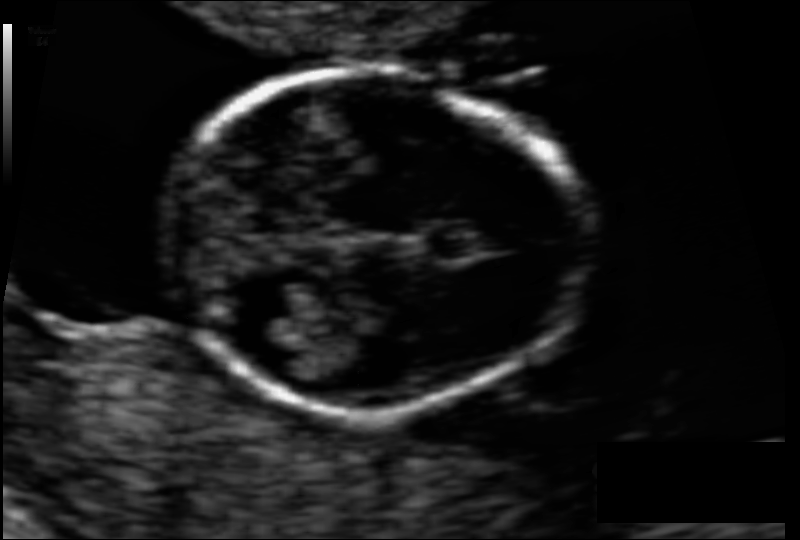
In this fetal head ultrasound, give the bounding box of the fetal head. Image width: 52.1 mm.

[163,73,586,413]